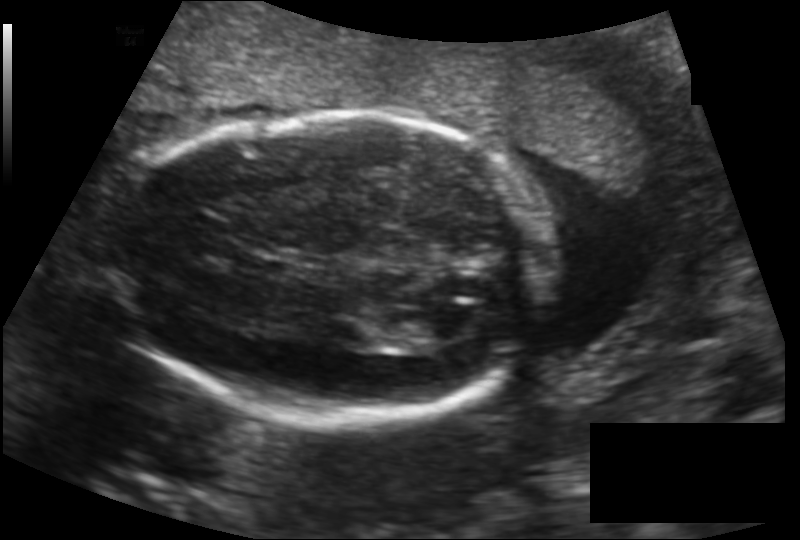
Estimate the fetal head circumference from this 2D ultrasound. Image width: 116.6 mm.

Head circumference: 178.3 mm.